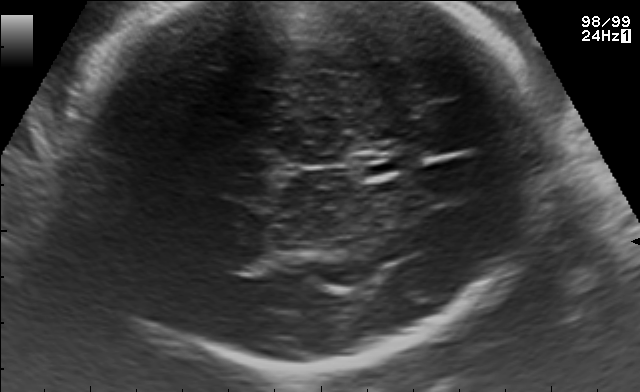
In this fetal brain, trans-thalamic plane, give bounding boxes for the cavum septum pellucidum (CSP) and lateral ventricle (LV), where visible.

CSP: [356,152,406,178]